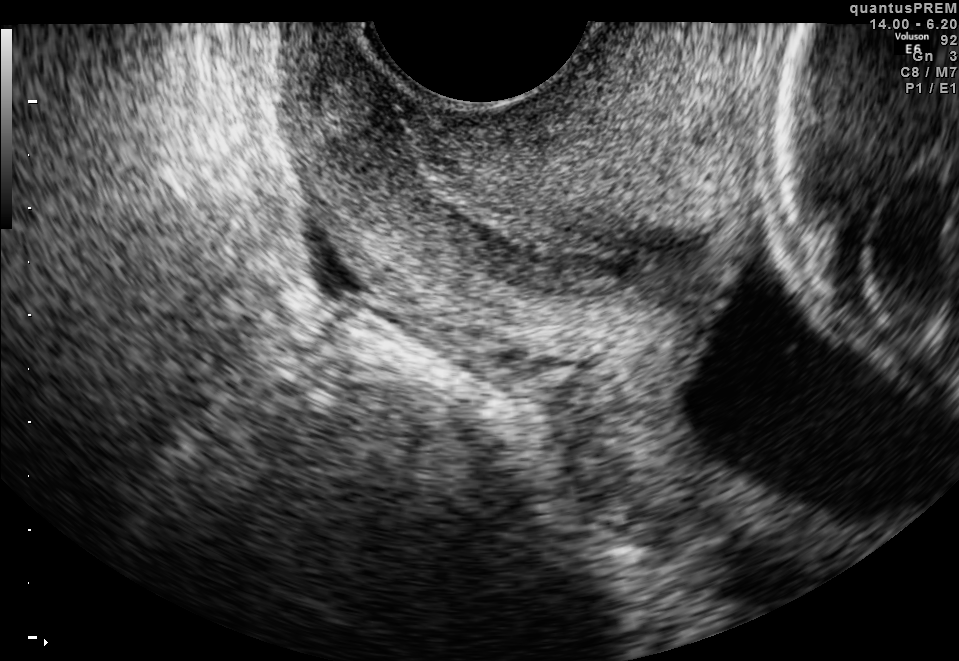
This is a 2D ultrasound frame. Does it show fetal abdomen, fetal brain, fetal femur, fetal thorax, maternal cervix, or other? If it's fetal brain and one of the three standard brain planes (trans-thalamic, trans-cerebellum, trans-ventricular), name which.

Maternal cervix